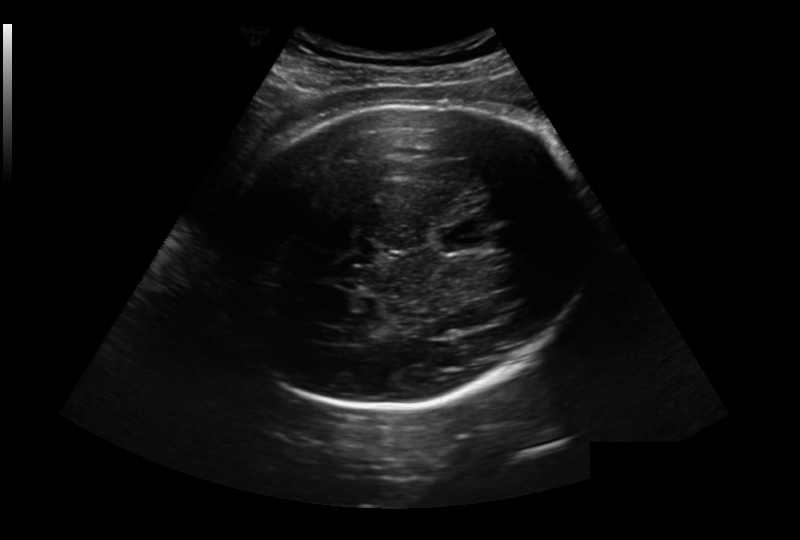
Estimate the fetal head circumference from this 2D ultrasound. Image width: 224.8 mm.

Head circumference: 305.2 mm.